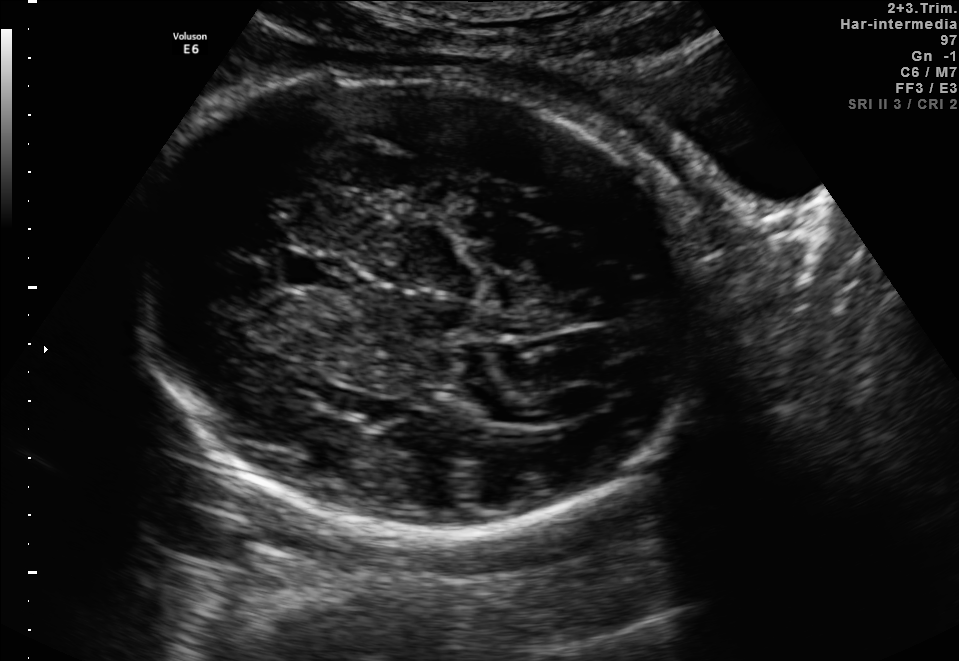
Fetal brain, trans-thalamic plane. Locate the cavum septum pellucidum.

CSP: [280,253,345,289]